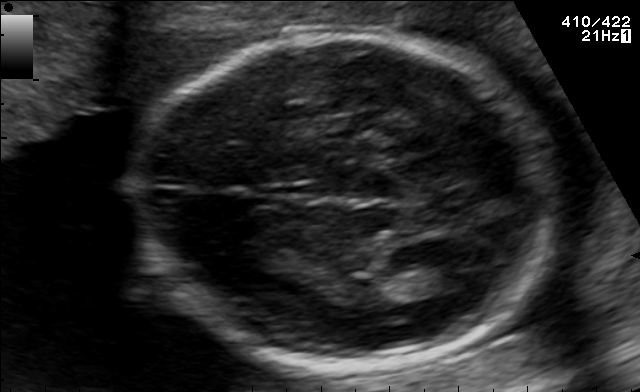
Fetal brain, trans-thalamic plane. Locate the lateral ventricle.

Lateral ventricle: [415,247,494,299]